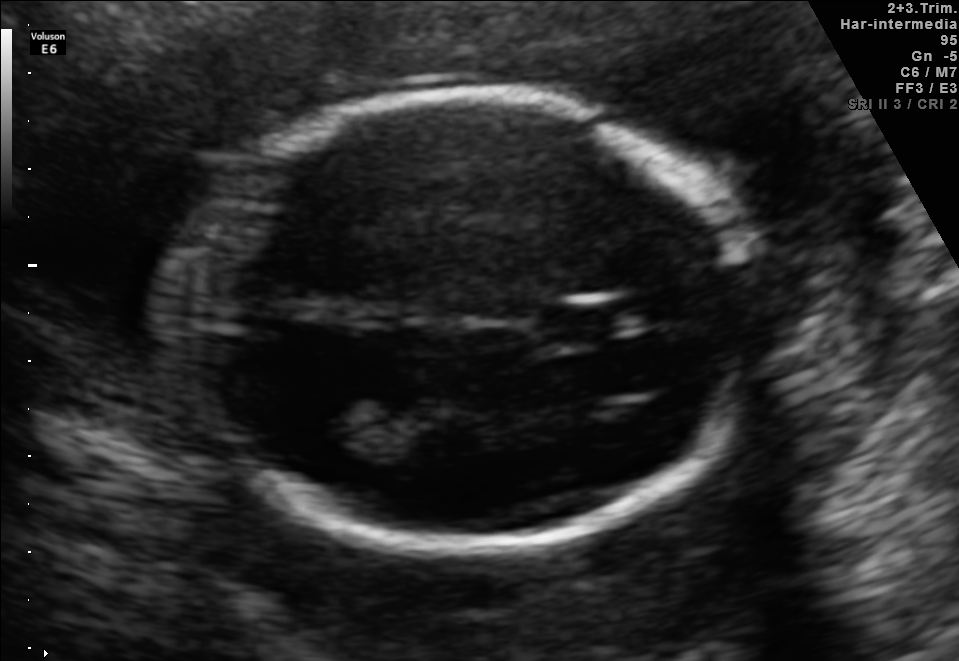
In this fetal brain, trans-thalamic plane, give the bounding box of the fetal head.

[180,93,757,556]